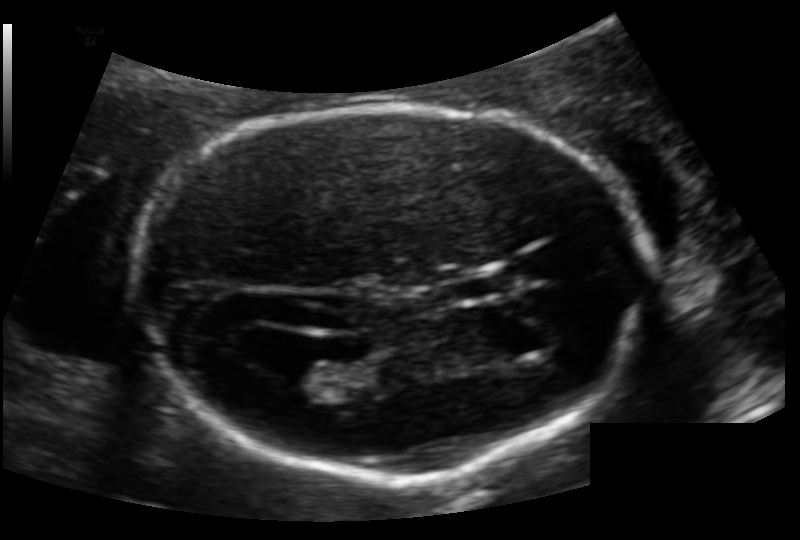
In this fetal head ultrasound, give the bounding box of the lateral ventricle. Image width: 99.1 mm.

[269,350,337,393]